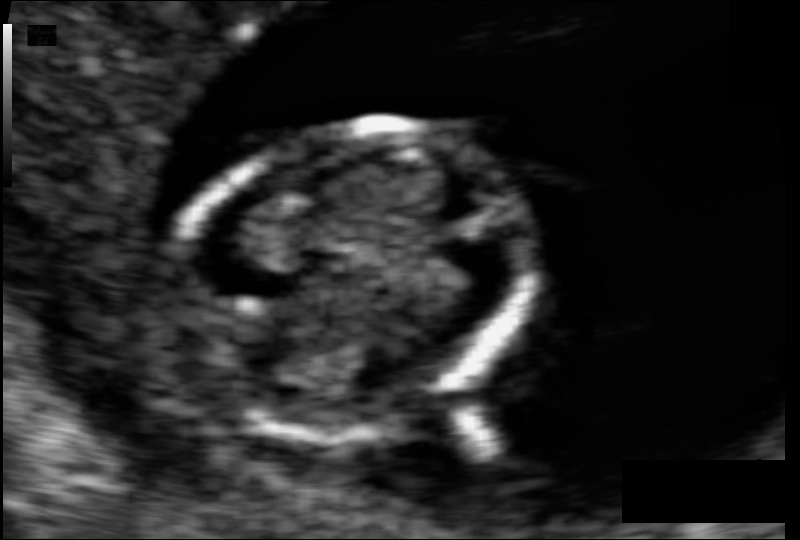
Fetal head ultrasound. Image width: 54.9 mm. Where is the fetal head?

Head bounding box: [177,121,536,440]